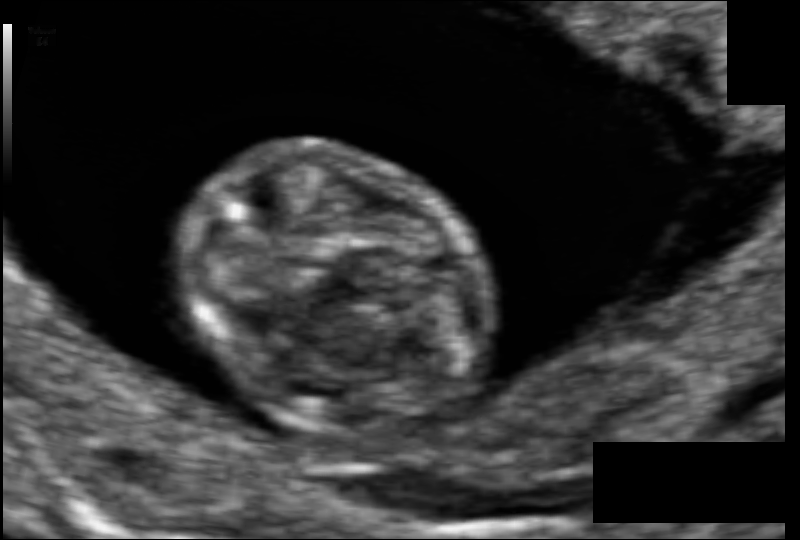
Fetal head ultrasound. Image width: 49.0 mm. Locate the fetal head.

Head: [180,139,490,439]